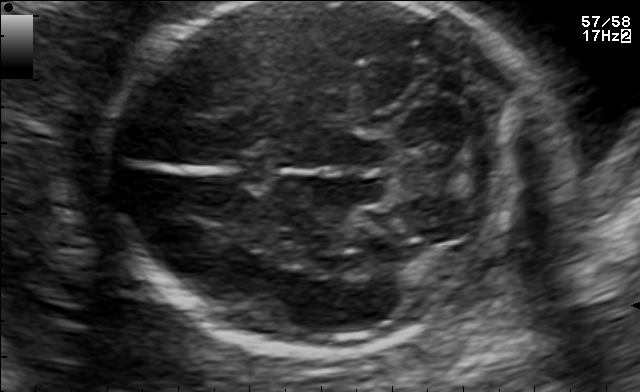
Fetal brain, trans-cerebellum plane. Where is the fetal head?

Head bounding box: [102,2,511,358]